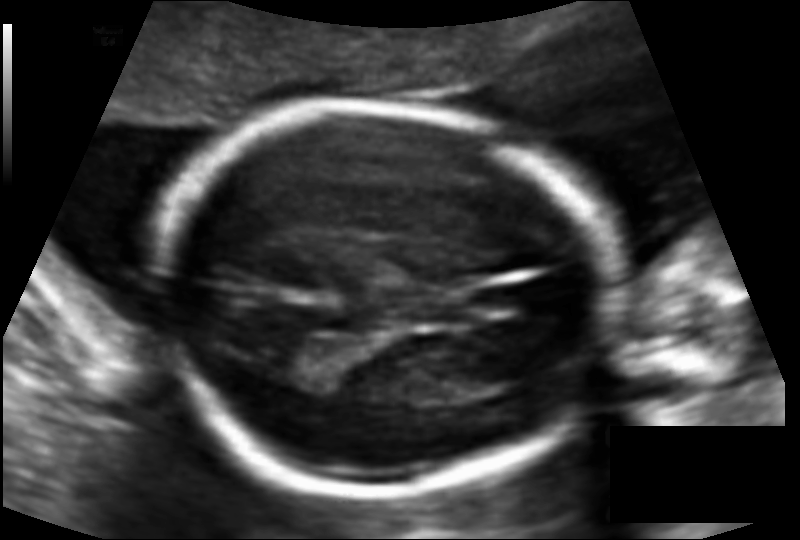
Fetal head ultrasound. Image width: 87.7 mm. Locate the fetal head.

Head: [157,107,606,492]